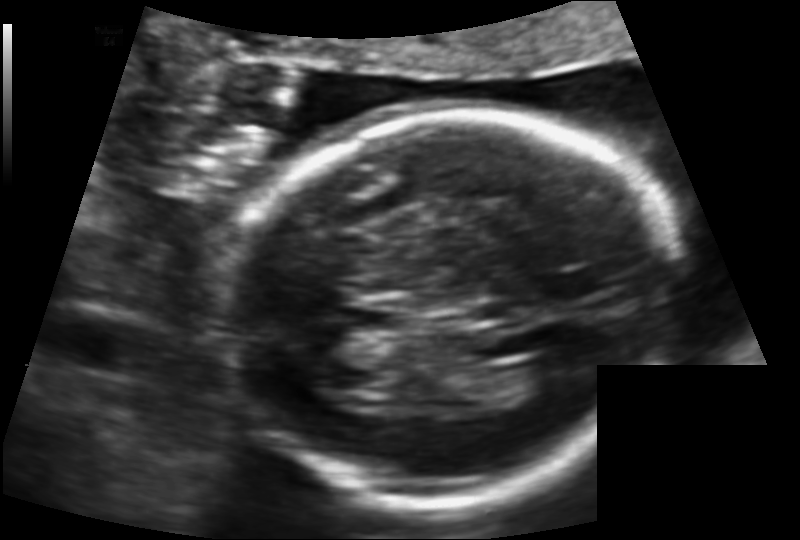
Estimate the fetal head circumference from this 2D ultrasound.

Head circumference: 169.4 mm (image width 97.9 mm).